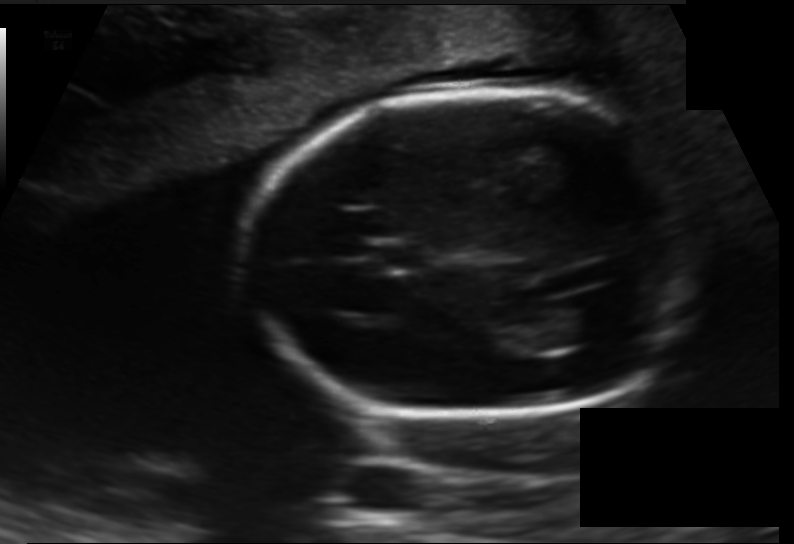
Fetal head ultrasound. Image width: 109.8 mm. Locate the cavum septum pellucidum.

CSP: [371,245,426,269]